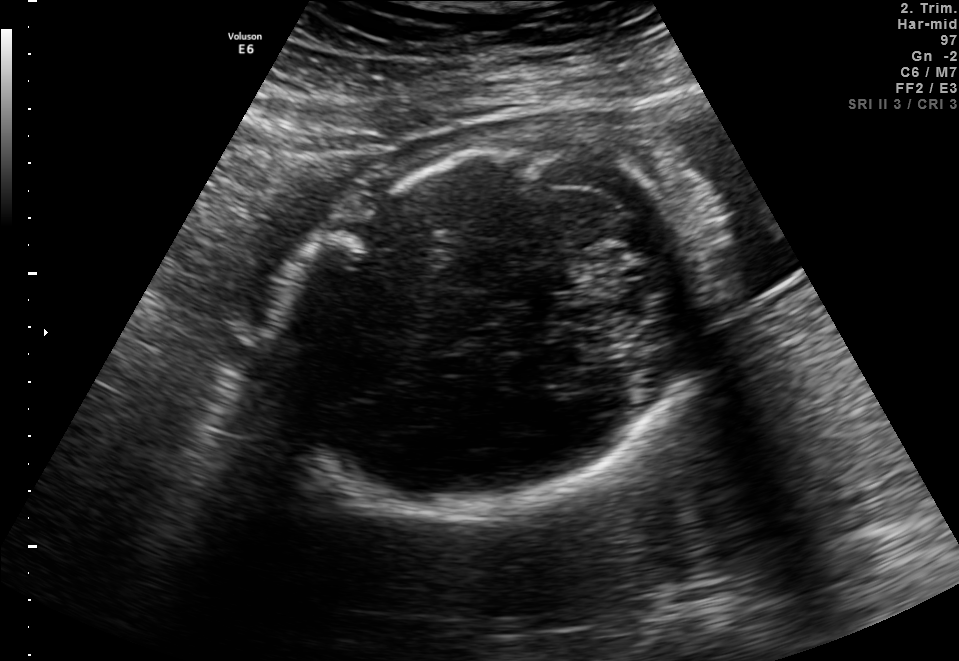
Fetal brain, trans-cerebellum plane. Where is the fetal head?

Head bounding box: [275,146,702,513]